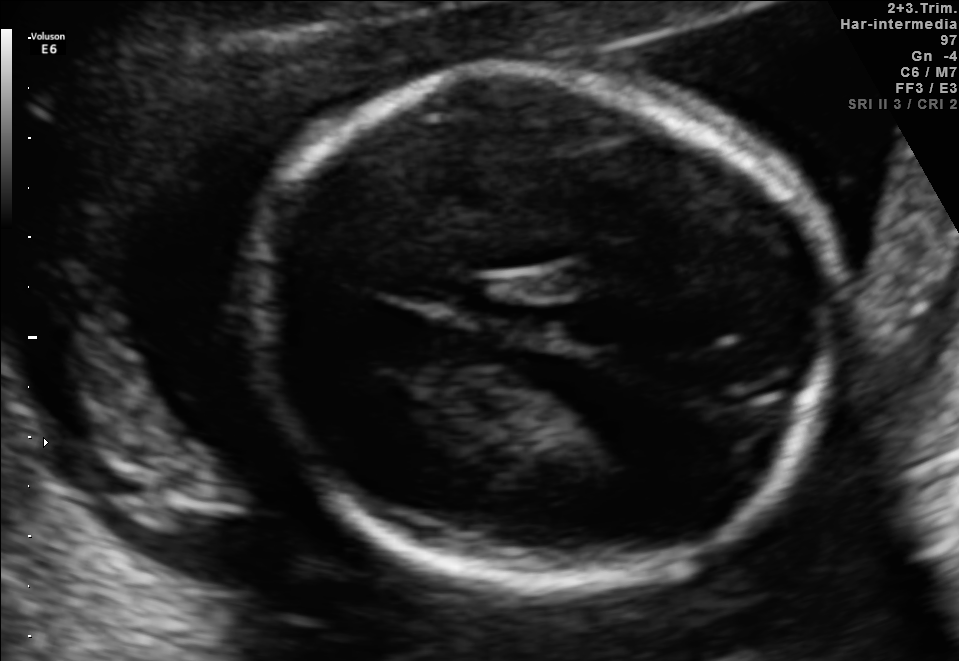
This is a 2D ultrasound frame. Does it show fetal abdomen, fetal brain, fetal femur, fetal thorax, maternal cervix, or other? If it's fetal brain and one of the three standard brain planes (trans-thalamic, trans-cerebellum, trans-ventricular), name which.

Fetal brain (trans-thalamic plane)